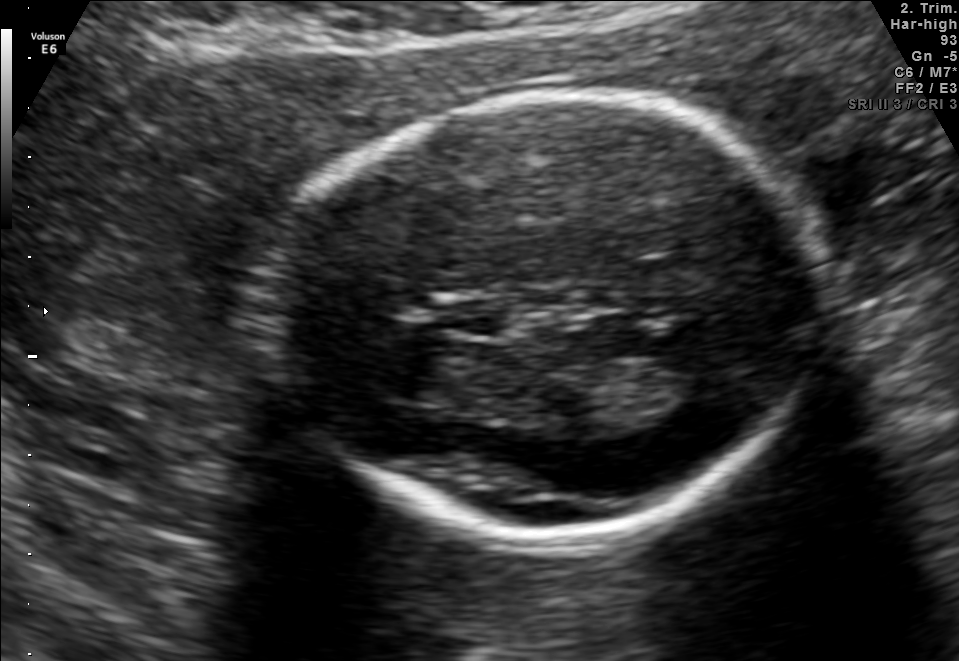
Fetal brain, trans-thalamic plane. Give [x1,y1,x2,y2] bounding boxes for each visible structure among: fetal head, CSP, LV.

Head: [268,93,819,538]
CSP: [444,299,514,336]